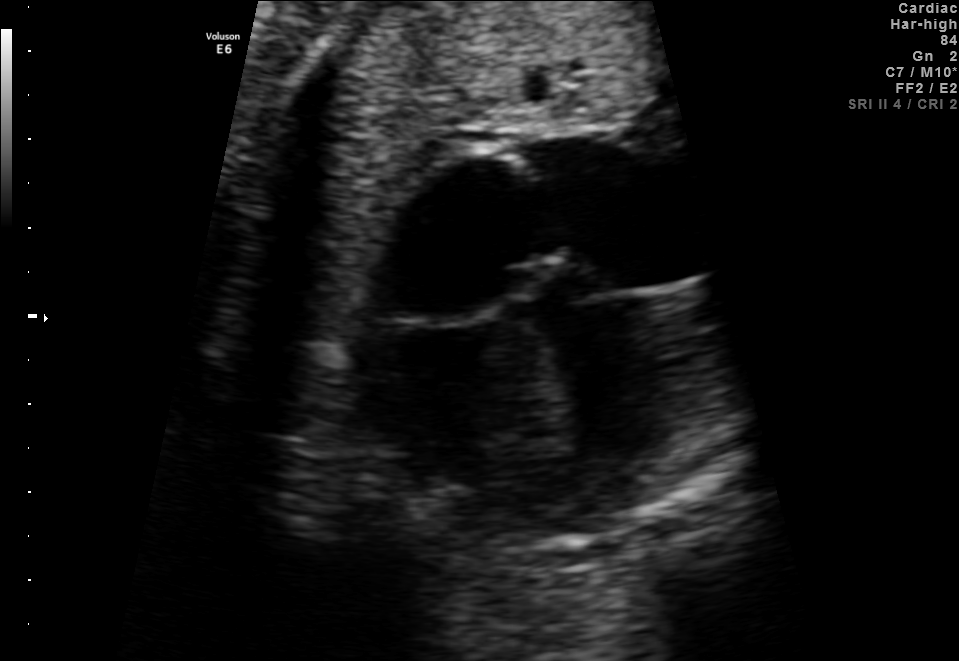
This is a 2D ultrasound frame. Does it show fetal abdomen, fetal brain, fetal femur, fetal thorax, maternal cervix, or other? If it's fetal brain and one of the three standard brain planes (trans-thalamic, trans-cerebellum, trans-ventricular), name which.

Fetal thorax